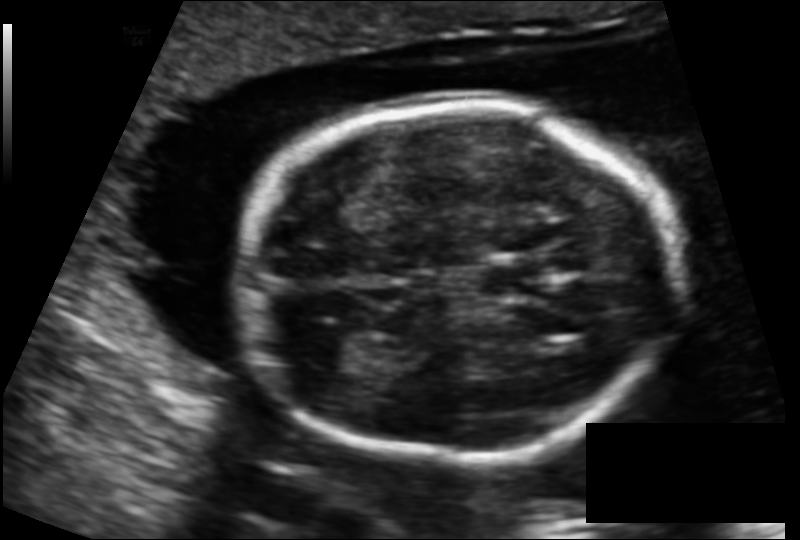
Fetal head ultrasound. Image width: 104.4 mm. Locate the cavum septum pellucidum.

CSP: [479,261,549,302]